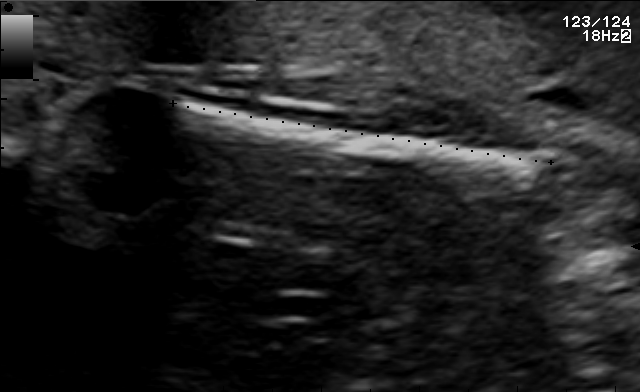
Classify this ultrasound image as one of these — fetal abdomen, fetal brain, fetal femur, fetal thorax, maternal cervix, or other. If it's fetal brain and one of the three standard brain planes (trans-thalamic, trans-cerebellum, trans-ventricular), name which.

Other